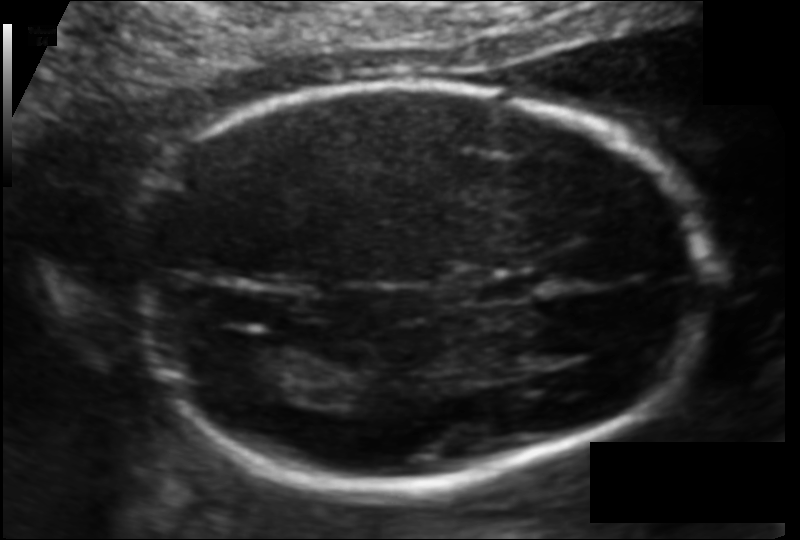
Measure the fetal head circumference shown in this ultrasound image. Image width: 87.4 mm.

Head circumference: 172.3 mm.